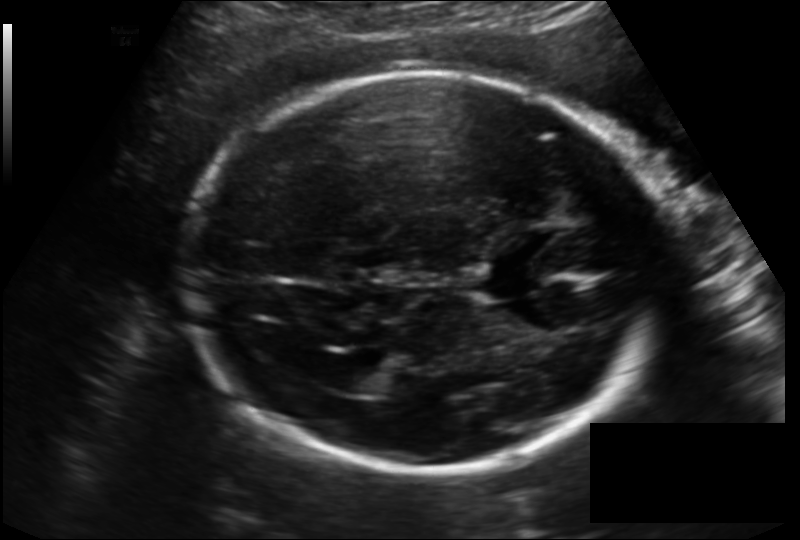
Fetal head ultrasound. Image width: 133.1 mm. Where is the fetal head?

Head bounding box: [189,74,663,476]